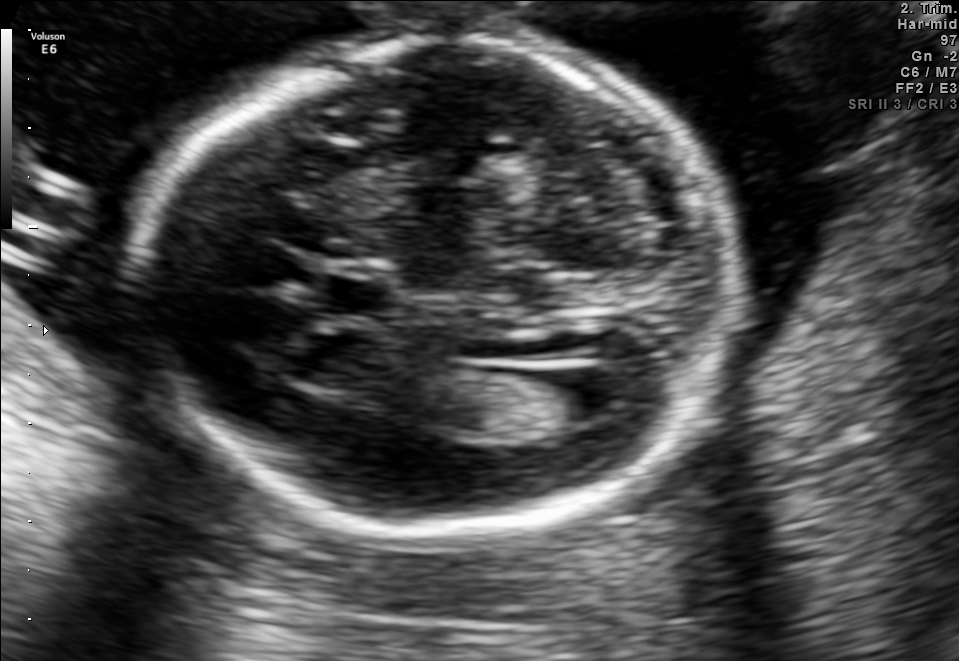
Fetal brain, trans-ventricular plane. Locate the lateral ventricle.

Lateral ventricle: [544,368,627,429]